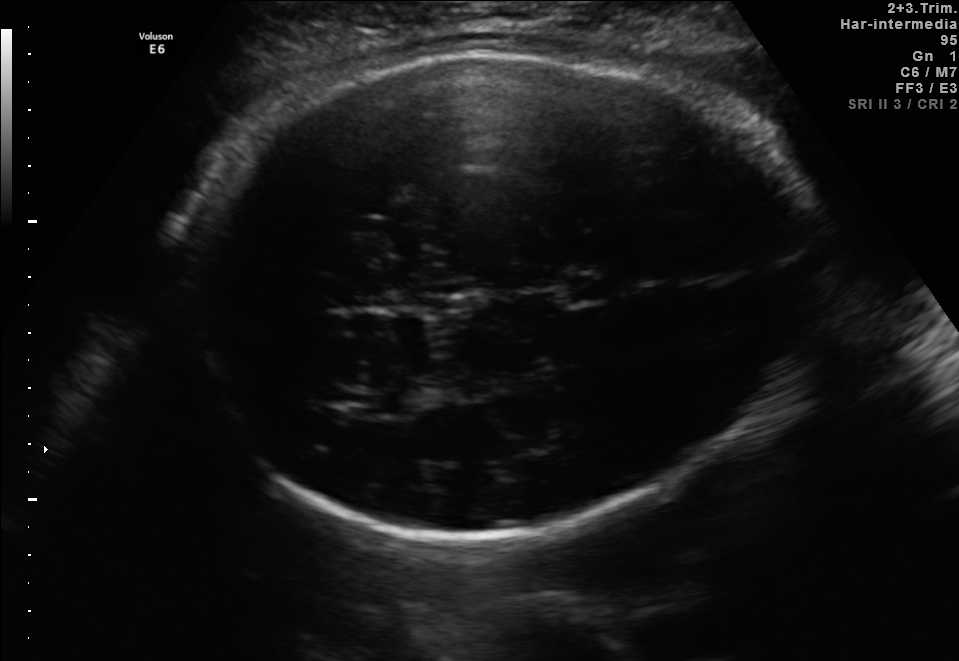
Fetal brain, trans-thalamic plane. Locate the fetal head and, if visible, the cavum septum pellucidum (CSP) and lateral ventricle (LV). Give bounding boxes as [x1,y1,x2,y2].

Head: [179,54,804,545]
CSP: [566,274,611,304]
Lateral ventricle: [340,389,411,415]